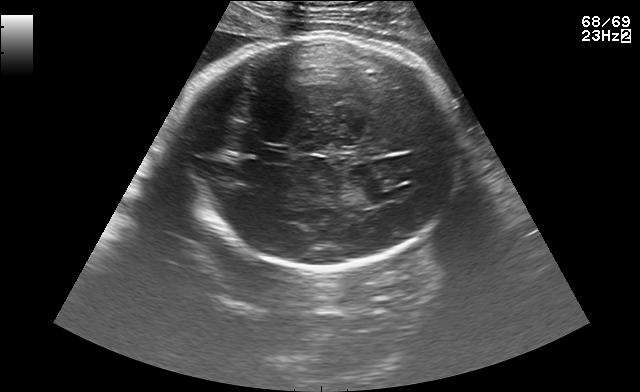
Fetal brain, trans-thalamic plane. Where is the fetal head?

Head bounding box: [172,38,467,266]